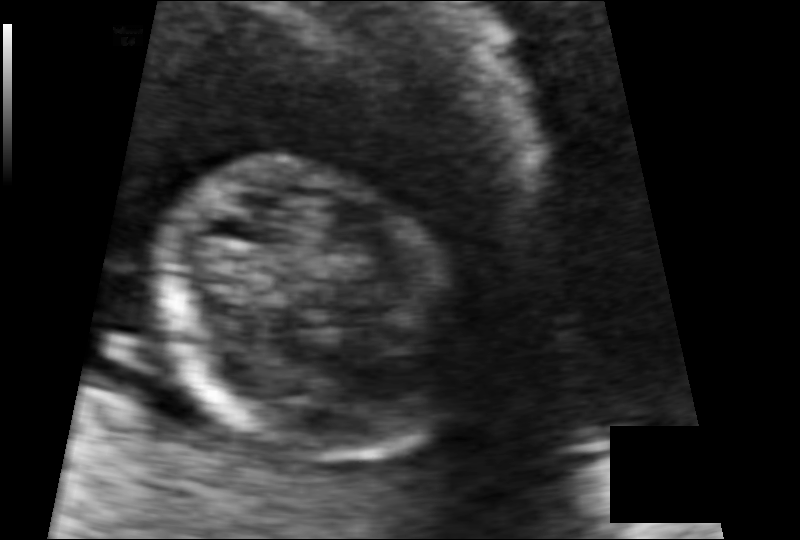
In this fetal head ultrasound, give bounding boxes for the head outline, cavum septum pellucidum (CSP), and lateral ventricle (LV), where visible. Image width: 68.4 mm.

Head: [150,161,471,462]